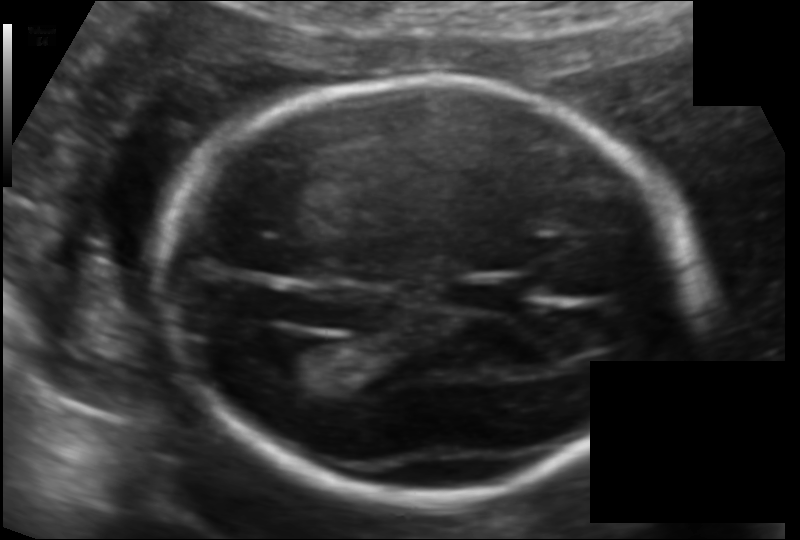
What is the fetal head circumference? Image width is 94.6 mm.

181.9 mm